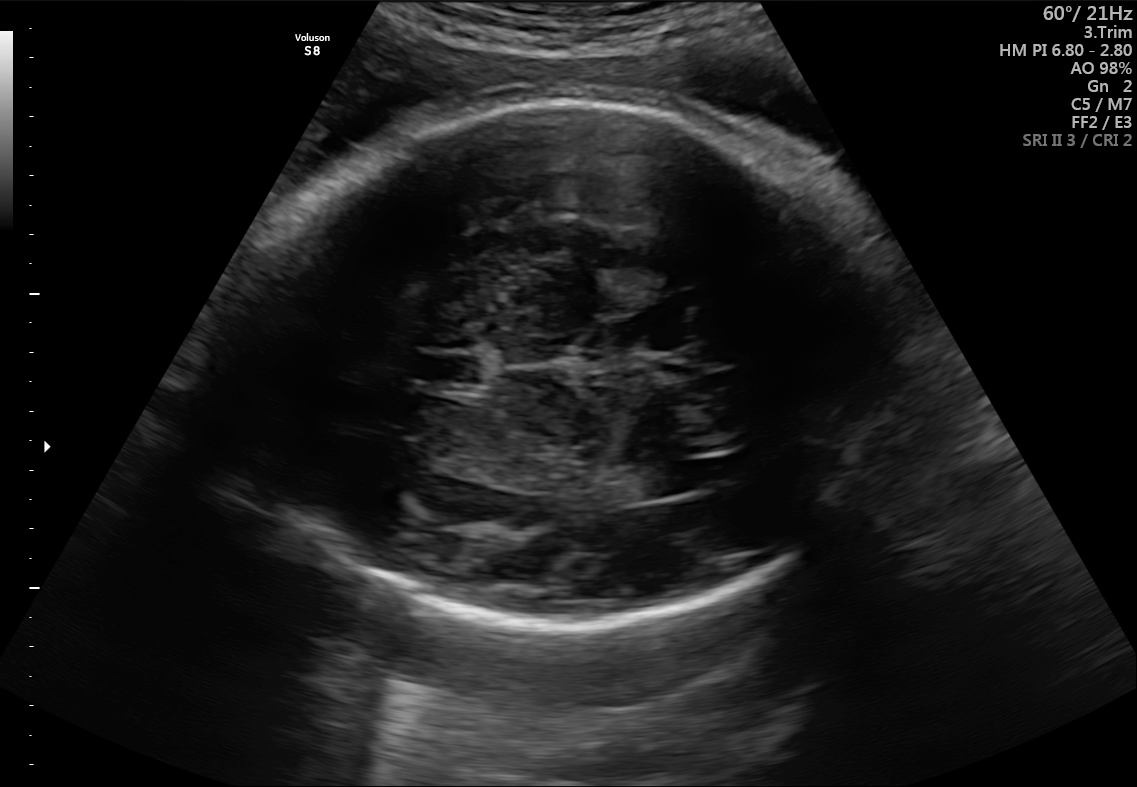
Fetal brain, trans-ventricular plane. Locate the fetal head and, if visible, the cavum septum pellucidum (CSP) and lateral ventricle (LV). Give bounding boxes as [x1,y1,x2,y2].

Head: [218,94,914,633]
CSP: [423,354,481,384]
Lateral ventricle: [637,457,702,501]